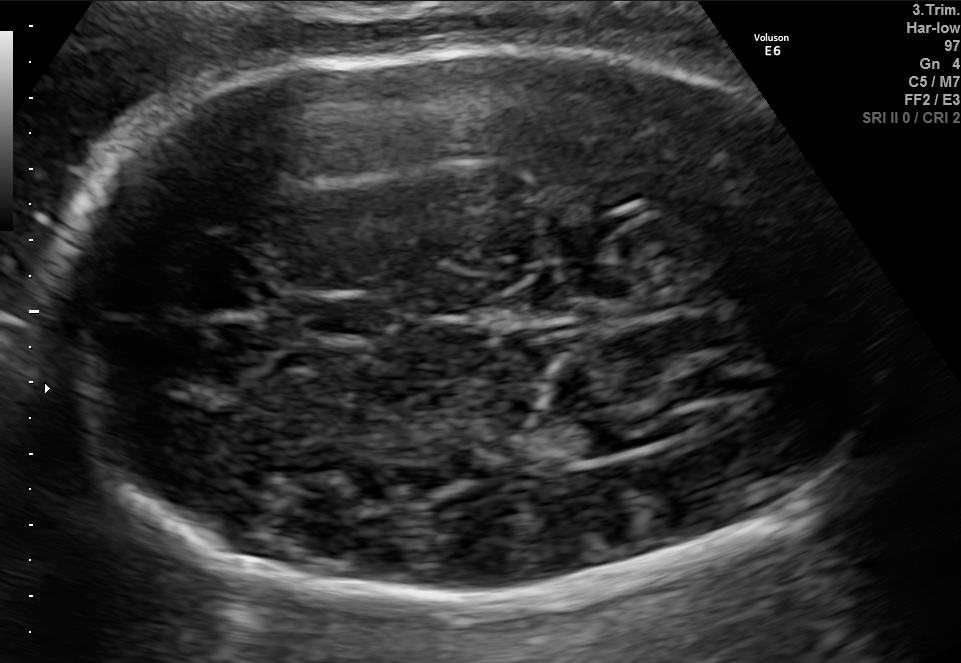
Fetal brain, trans-thalamic plane. Locate the fetal head and, if visible, the cavum septum pellucidum (CSP) and lateral ventricle (LV). Give bounding boxes as [x1,y1,x2,y2].

Head: [39,46,870,589]
CSP: [296,299,389,335]
Lateral ventricle: [532,408,649,470]